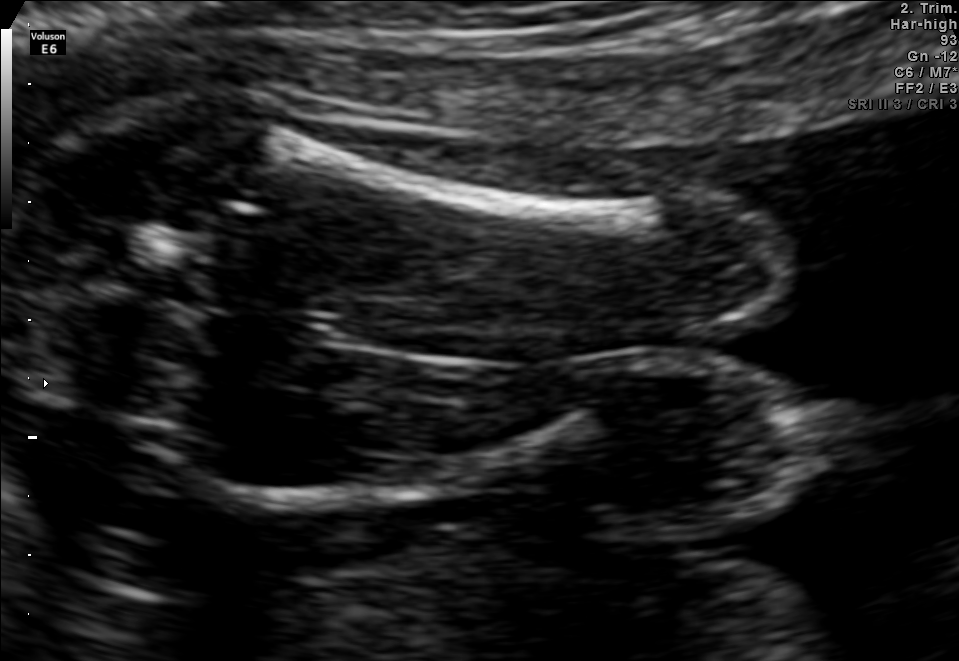
This is a 2D ultrasound frame. Does it show fetal abdomen, fetal brain, fetal femur, fetal thorax, maternal cervix, or other? If it's fetal brain and one of the three standard brain planes (trans-thalamic, trans-cerebellum, trans-ventricular), name which.

Fetal femur